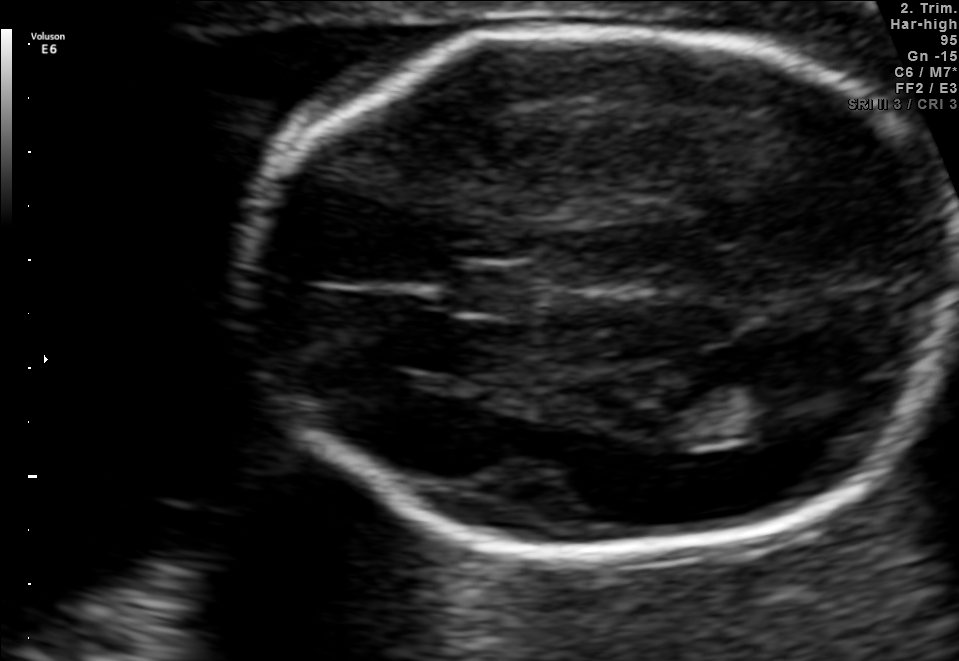
Fetal brain, trans-thalamic plane. Locate the fetal head.

Head: [240,29,958,552]